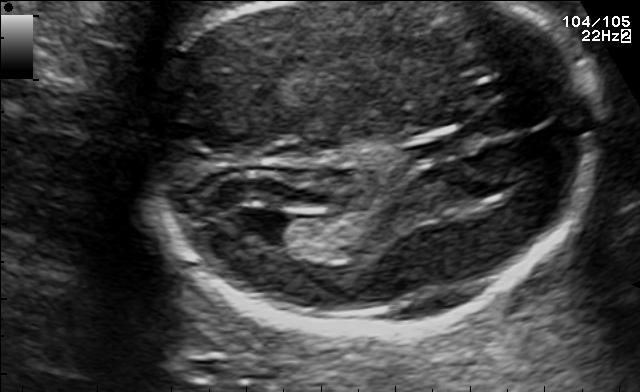
Fetal brain, trans-ventricular plane. Locate the cavum septum pellucidum (CSP) and lateral ventricle (LV), if visible. Give bounding boxes as [x1,y1,x2,y2].

CSP: [398,116,487,173]
Lateral ventricle: [227,197,305,249]